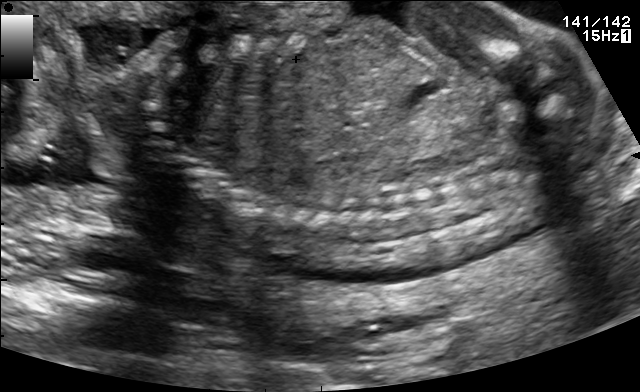
Classify this ultrasound image as one of these — fetal abdomen, fetal brain, fetal femur, fetal thorax, maternal cervix, or other. If it's fetal brain and one of the three standard brain planes (trans-thalamic, trans-cerebellum, trans-ventricular), name which.

Other